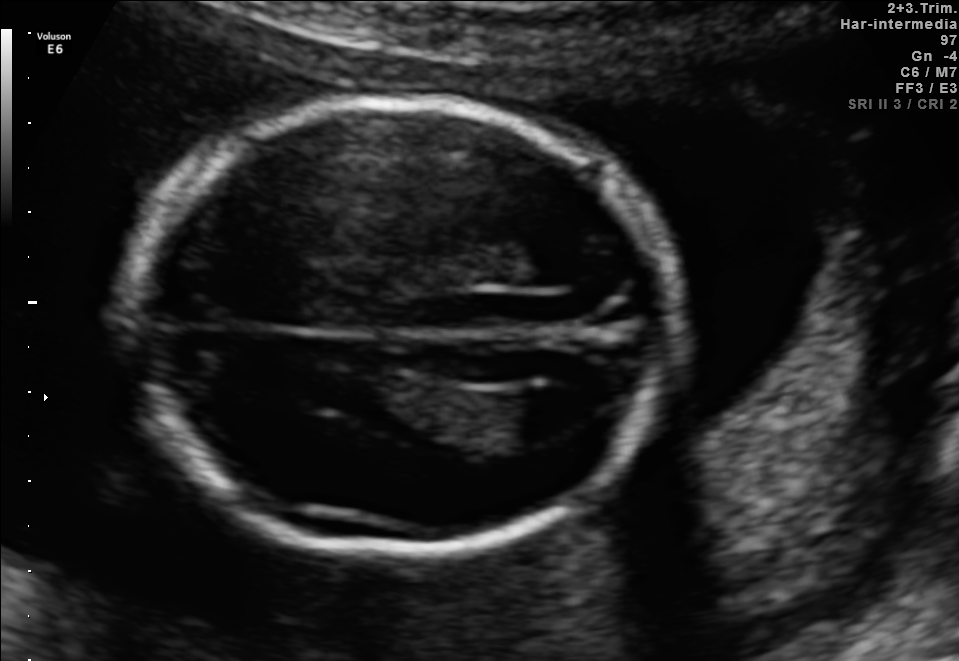
In this fetal brain, trans-ventricular plane, give the bounding box of the fetal head.

[106,90,699,567]